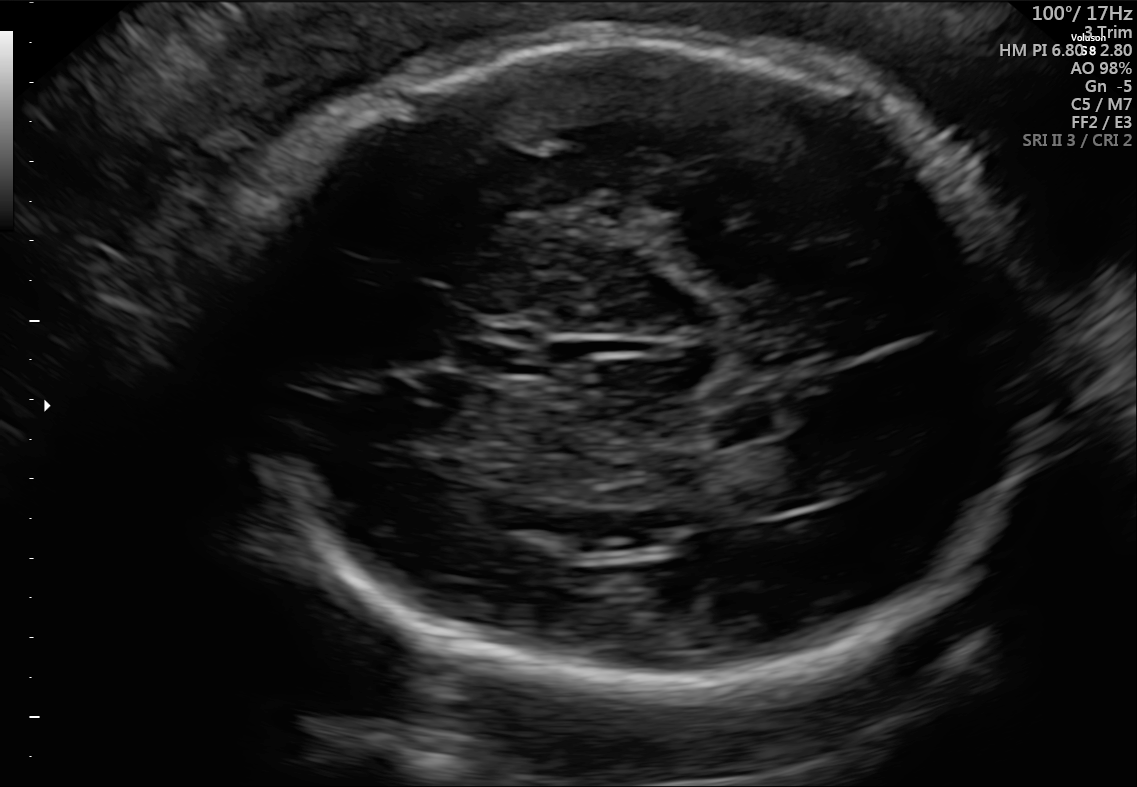
Fetal brain, trans-thalamic plane. Give [x1,y1,x2,y2] bounding boxes for each visible structure among: fetal head, CSP, LV.

Head: [210,29,1048,699]
CSP: [467,325,546,376]
Lateral ventricle: [740,424,868,518]